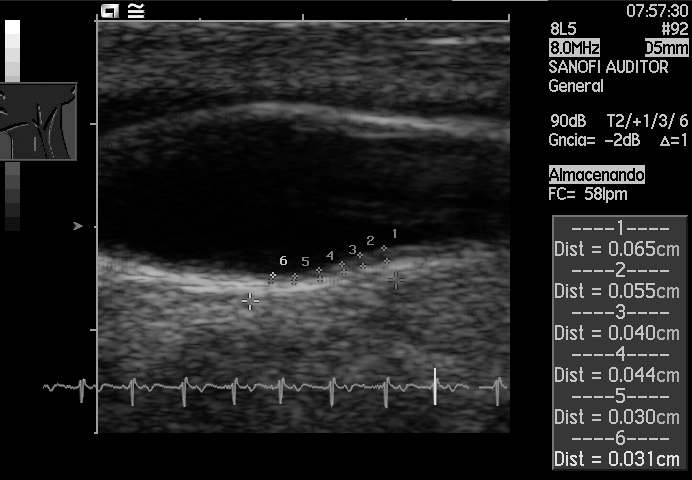
Classify this ultrasound image as one of these — fetal abdomen, fetal brain, fetal femur, fetal thorax, maternal cervix, or other. If it's fetal brain and one of the three standard brain planes (trans-thalamic, trans-cerebellum, trans-ventricular), name which.

Other